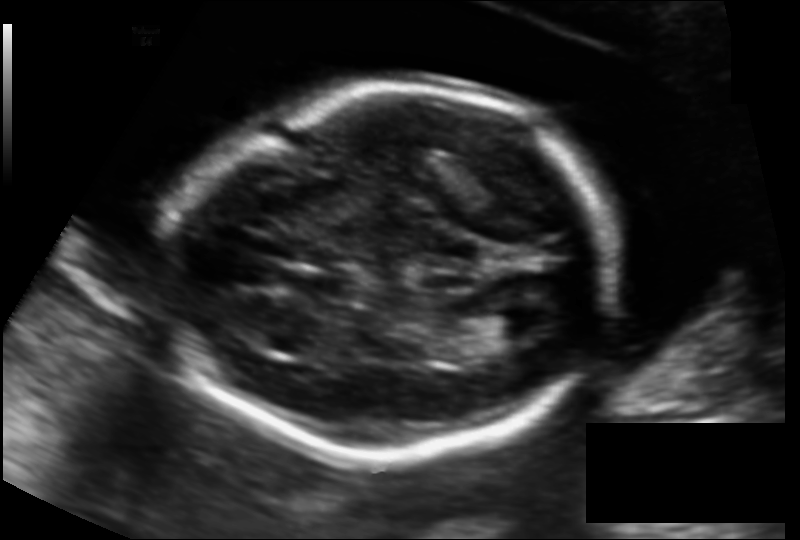
In this fetal head ultrasound, give the bounding box of the cavum septum pellucidum. Image width: 105.0 mm.

[290,267,352,302]